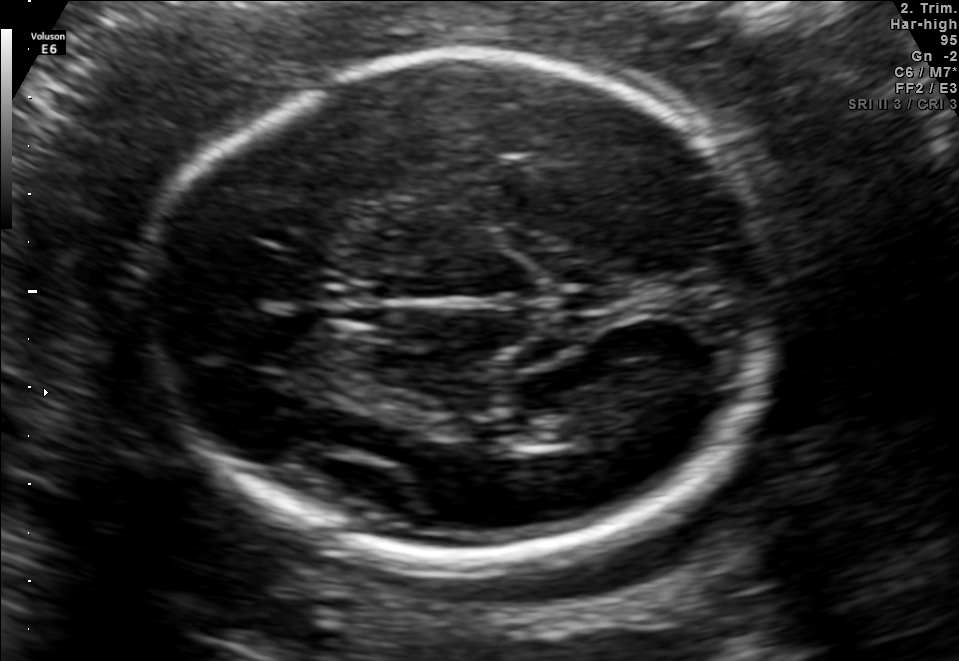
Classify this ultrasound image as one of these — fetal abdomen, fetal brain, fetal femur, fetal thorax, maternal cervix, or other. If it's fetal brain and one of the three standard brain planes (trans-thalamic, trans-cerebellum, trans-ventricular), name which.

Fetal brain (trans-thalamic plane)